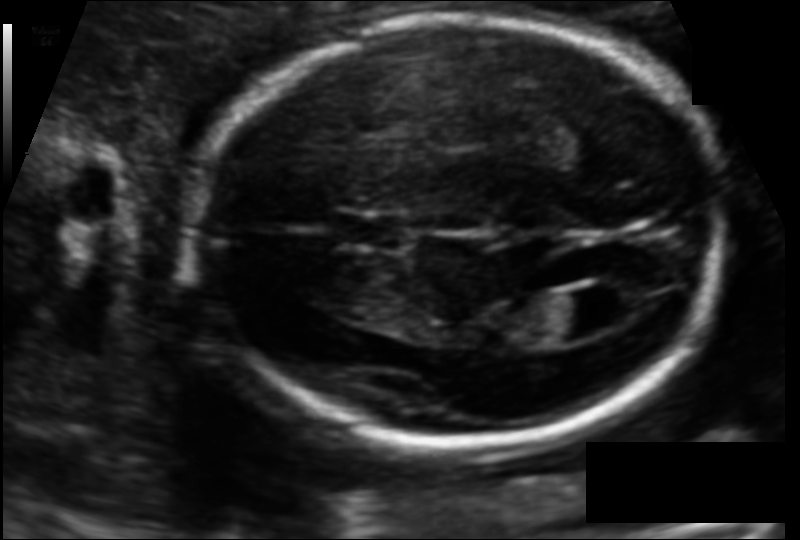
Fetal head ultrasound. Image width: 90.0 mm. Where is the cavum septum pellucidum?

CSP bounding box: [335,211,404,250]